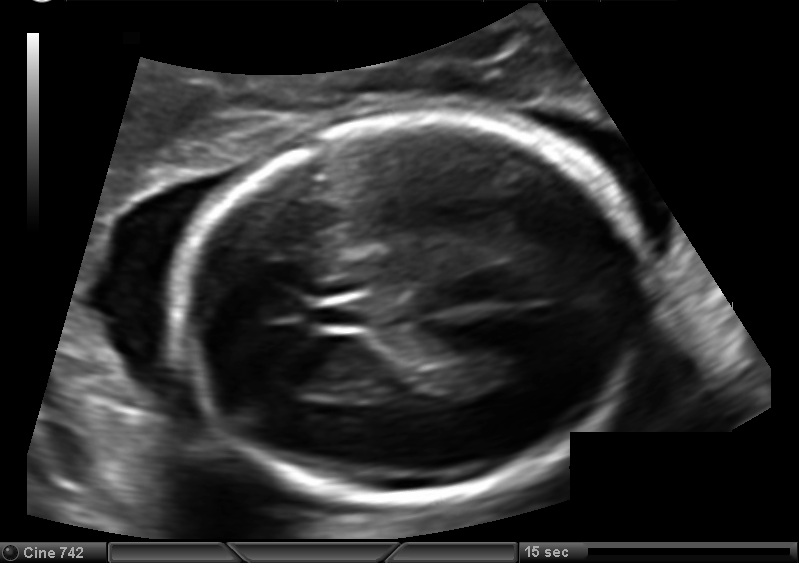
Fetal head ultrasound. Image width: 101.4 mm. Locate the fetal head.

Head: [178,114,636,502]